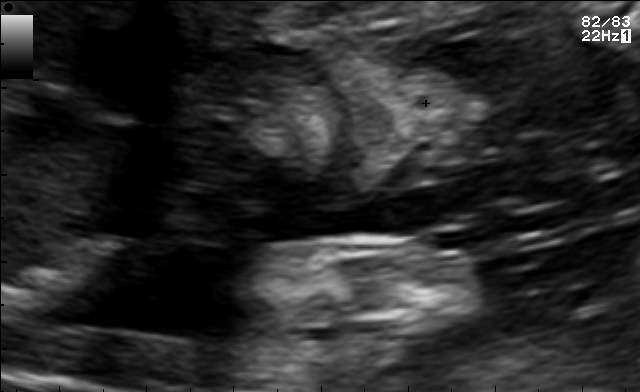
Which standard ultrasound plane is shown: fetal abdomen, fetal brain, fetal femur, fetal thorax, maternal cervix, or other? If it's fetal brain and one of the three standard brain planes (trans-thalamic, trans-cerebellum, trans-ventricular), name which.

Other